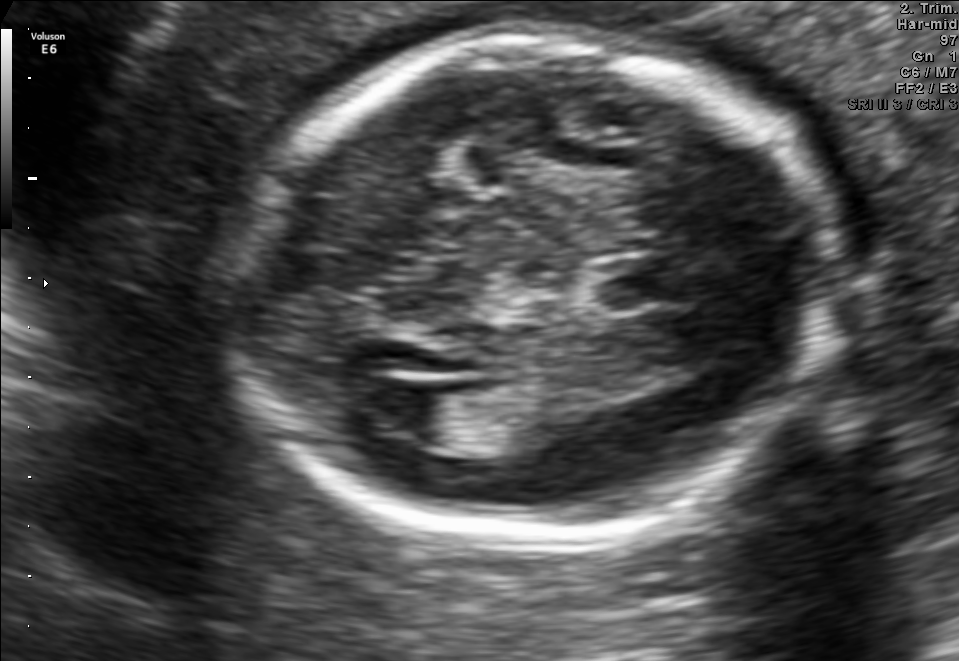
In this fetal brain, trans-ventricular plane, give the bounding box of the fetal head.

[222,23,859,550]